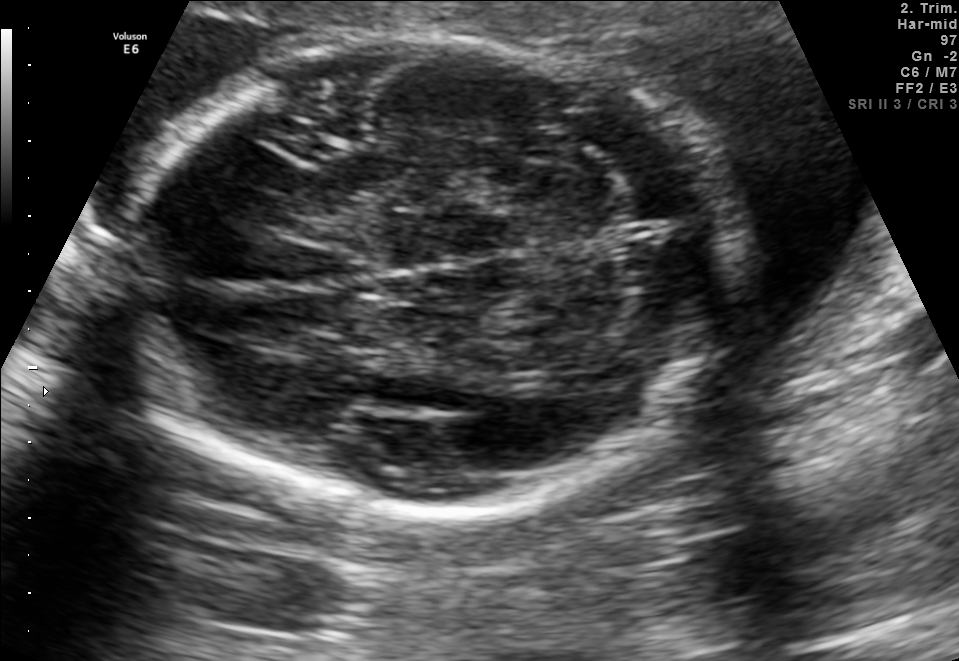
Fetal brain, trans-cerebellum plane. Locate the fetal head.

Head: [121,37,742,512]